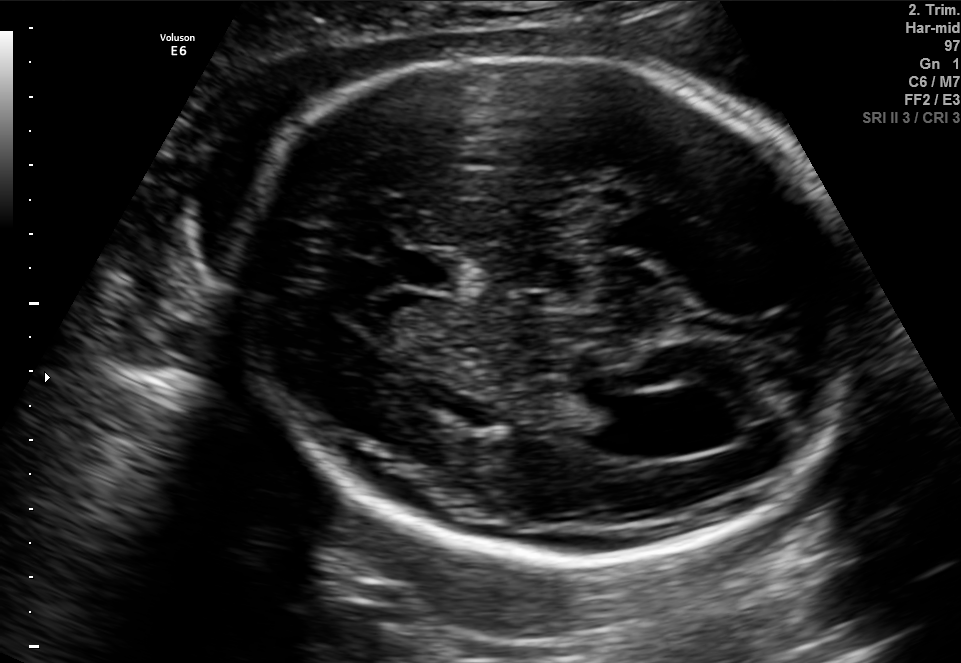
Fetal brain, trans-ventricular plane. Where is the lateral ventricle?

Lateral ventricle bounding box: [585,392,678,459]